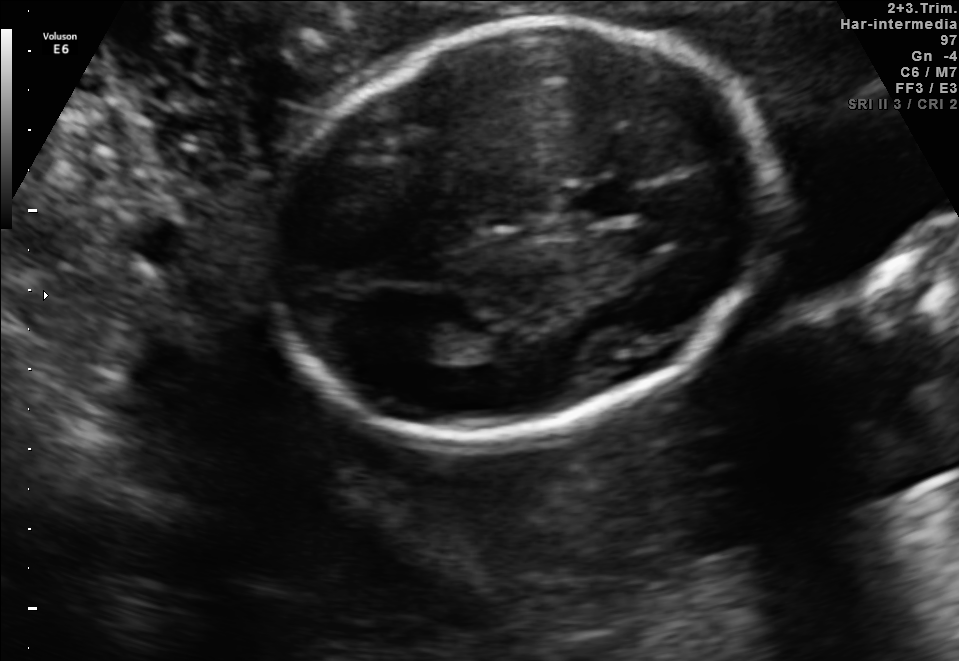
Fetal brain, trans-thalamic plane. Locate the fetal head and, if visible, the cavum septum pellucidum (CSP) and lateral ventricle (LV). Give bounding boxes as [x1,y1,x2,y2].

Head: [272,23,767,438]
CSP: [568,176,640,226]
Lateral ventricle: [393,323,458,361]